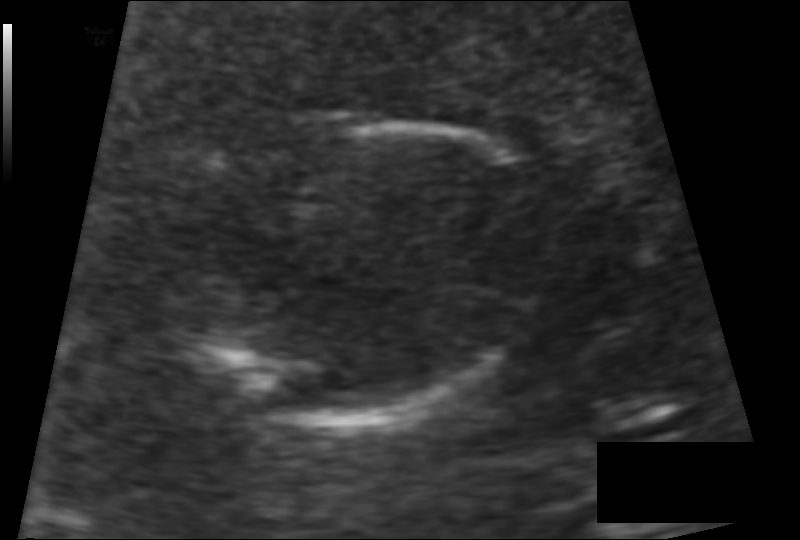
Estimate the fetal head circumference from this 2D ultrasound.

Head circumference: 97.0 mm (image width 74.1 mm).